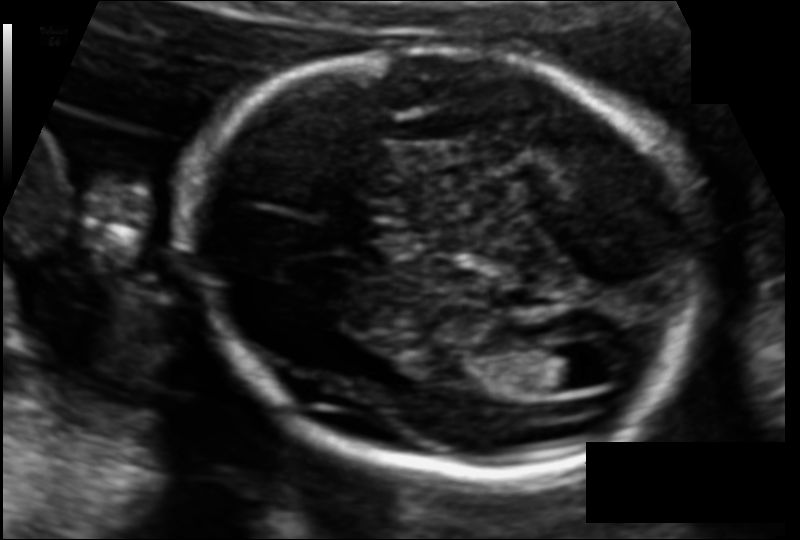
Fetal head ultrasound. Image width: 87.7 mm. Locate the fetal head.

Head: [191,46,707,478]